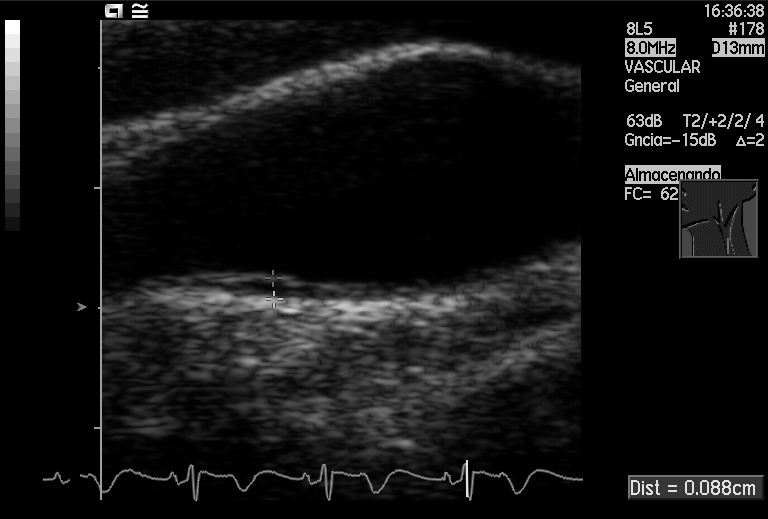
Classify this ultrasound image as one of these — fetal abdomen, fetal brain, fetal femur, fetal thorax, maternal cervix, or other. If it's fetal brain and one of the three standard brain planes (trans-thalamic, trans-cerebellum, trans-ventricular), name which.

Other